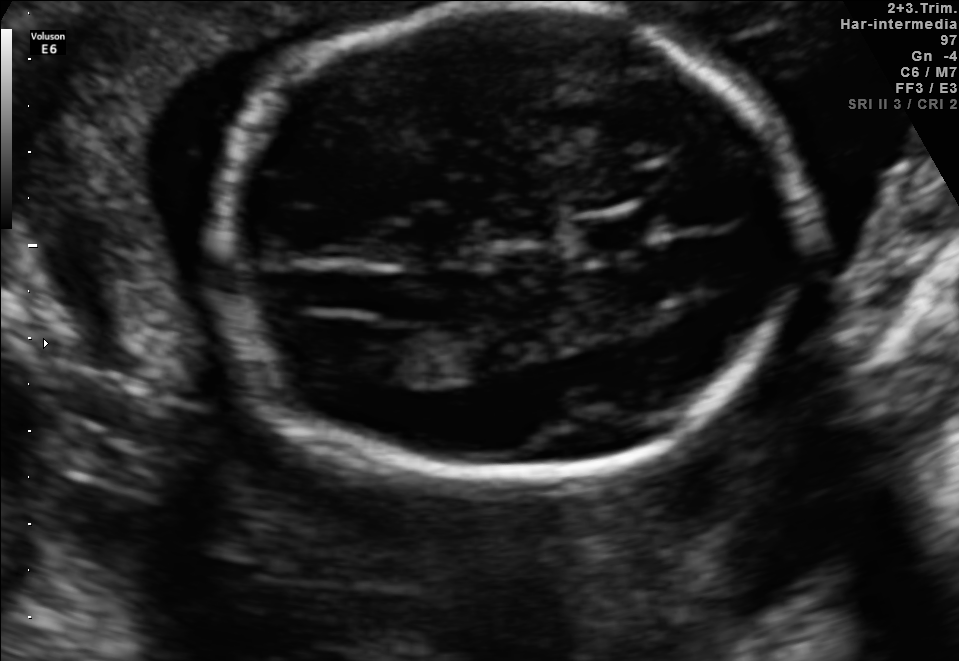
Fetal brain, trans-ventricular plane. Give [x1,y1,x2,y2] bounding boxes for each visible structure among: fetal head, CSP, LV.

Head: [196,2,831,497]
CSP: [557,196,674,270]
Lateral ventricle: [334,328,420,379]